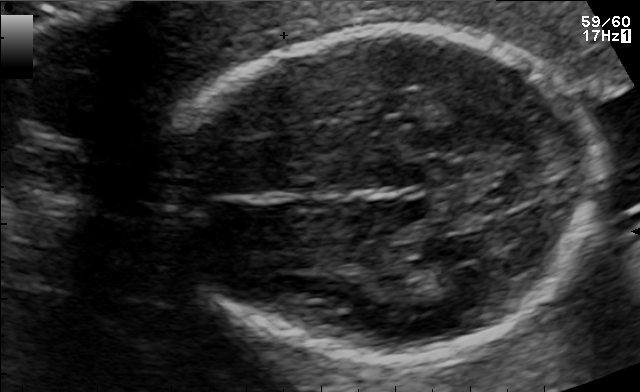
Fetal brain, trans-thalamic plane. Locate the fetal head and, if visible, the cavum septum pellucidum (CSP) and lateral ventricle (LV). Give bounding boxes as [x1,y1,x2,y2].

Head: [169,27,599,362]